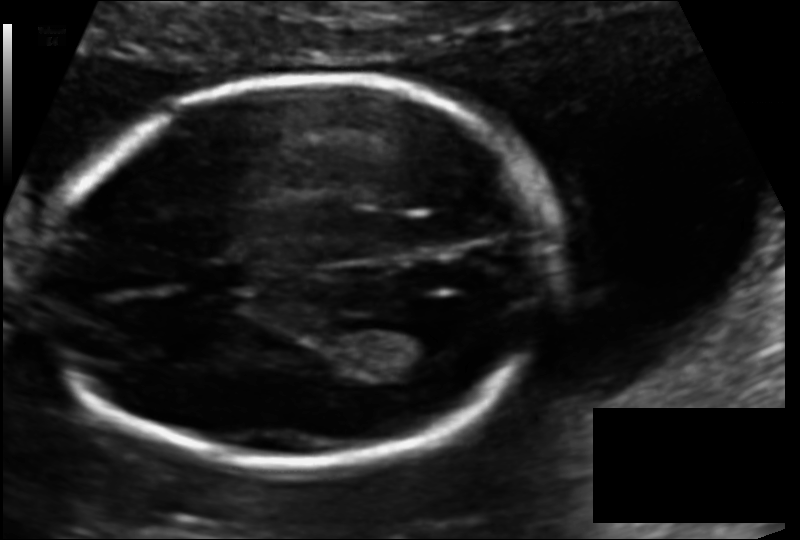
Estimate the fetal head circumference from this 2D ultrasound.

Head circumference: 167.7 mm (image width 90.5 mm).